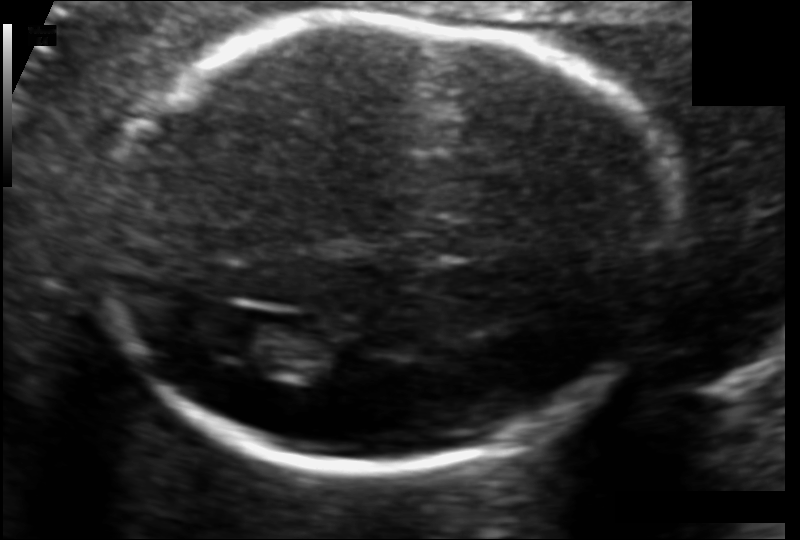
In this fetal head ultrasound, give bounding boxes for the head outline, cavum septum pellucidum (CSP), and lateral ventricle (LV), where visible. Image width: 84.9 mm.

Head: [100,16,667,470]
Lateral ventricle: [205,314,312,374]